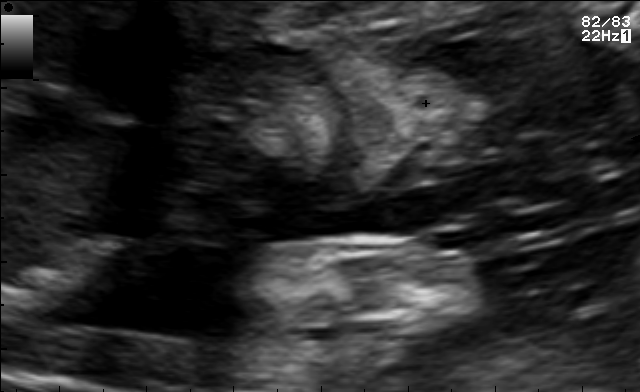
This is a 2D ultrasound frame. Does it show fetal abdomen, fetal brain, fetal femur, fetal thorax, maternal cervix, or other? If it's fetal brain and one of the three standard brain planes (trans-thalamic, trans-cerebellum, trans-ventricular), name which.

Other